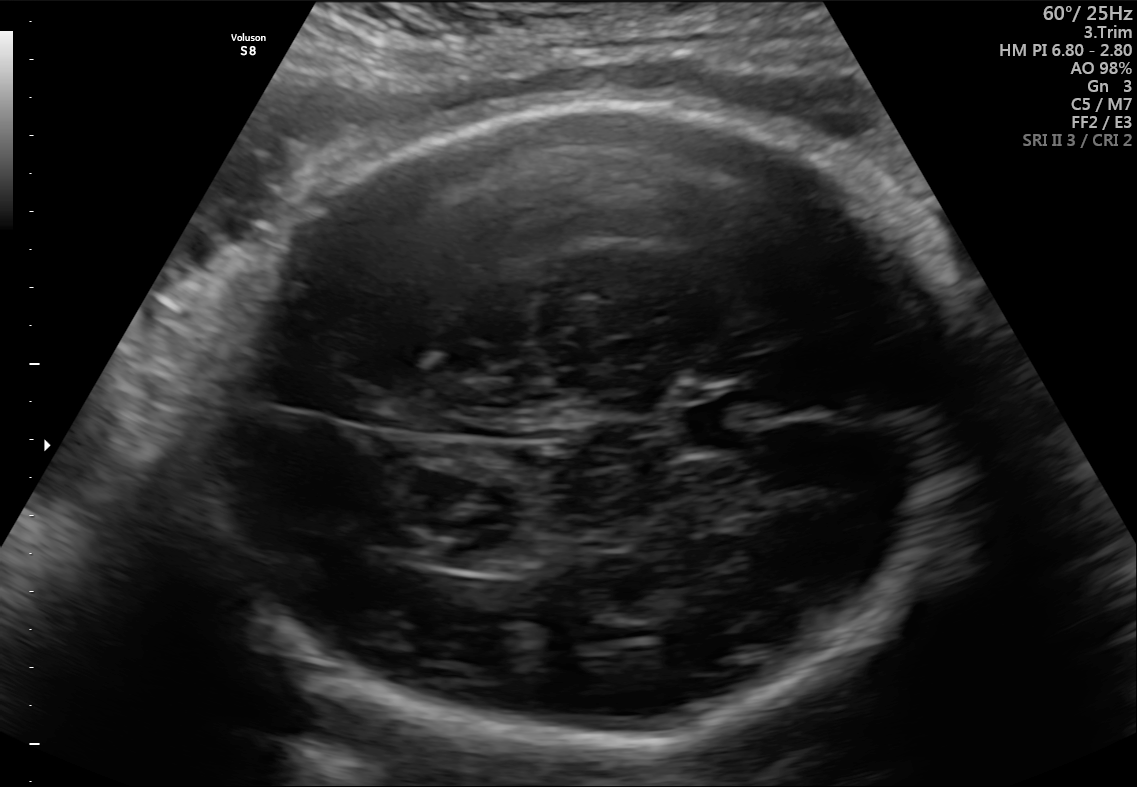
Fetal brain, trans-thalamic plane. Where is the cavum septum pellucidum?

CSP bounding box: [678,394,761,455]